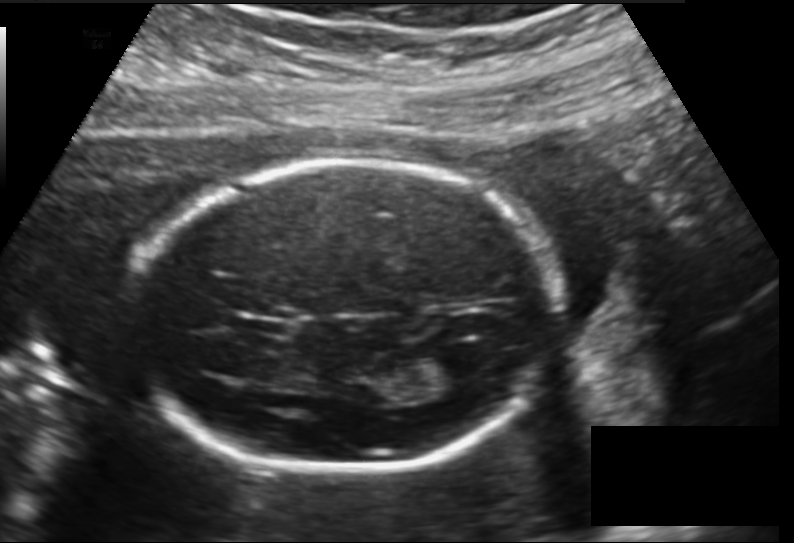
In this fetal head ultrasound, give bounding boxes for the head outline, cavum septum pellucidum (CSP), and lateral ventricle (LV), where visible. Image width: 124.7 mm.

Head: [130,160,556,472]
CSP: [243,316,287,338]
Lateral ventricle: [417,344,476,390]